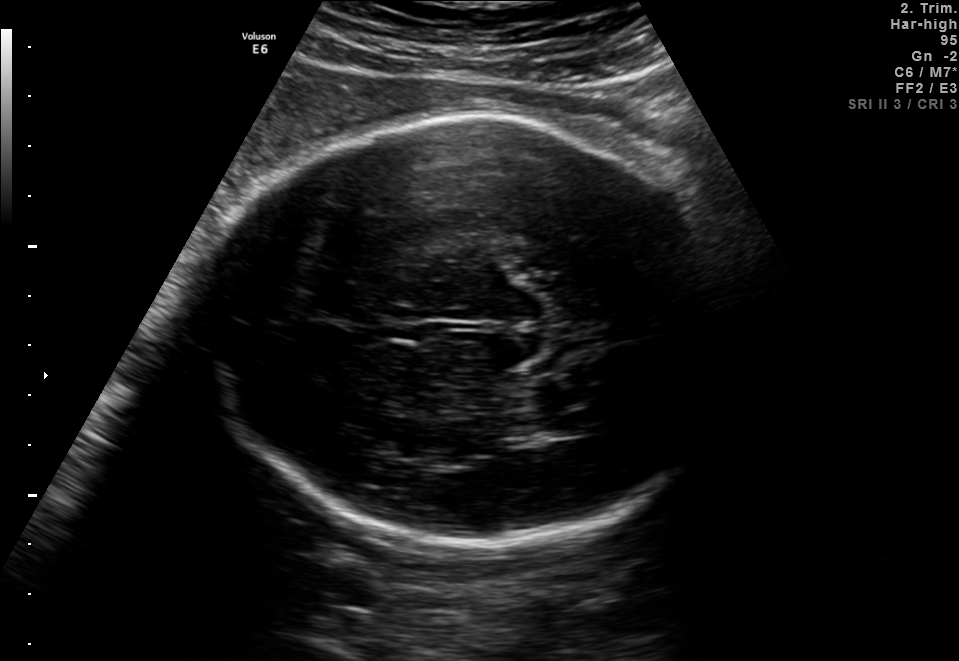
In this fetal brain, trans-thalamic plane, give bounding boxes for the head outline, cavum septum pellucidum (CSP), and lateral ventricle (LV), where visible.

Head: [203,115,738,546]
Lateral ventricle: [538,409,605,441]